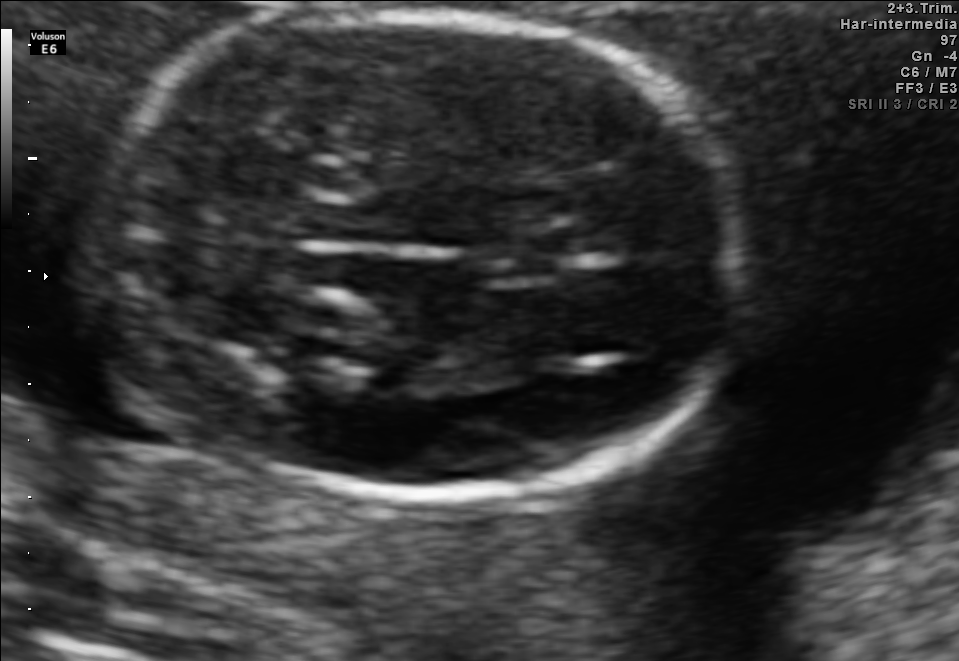
Fetal brain, trans-thalamic plane. Where is the fetal head?

Head bounding box: [99,13,748,496]